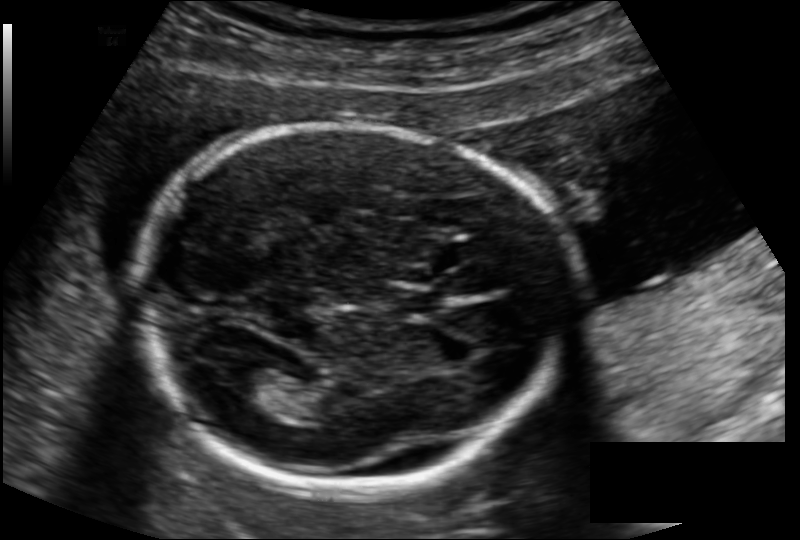
What is the fetal head circumference? Image width is 107.6 mm.

172.7 mm